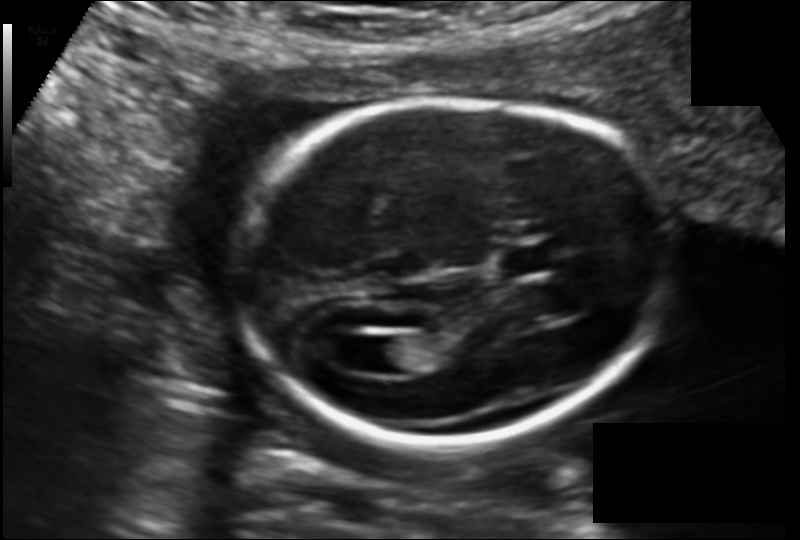
Measure the fetal head circumference shown in this ultrasound image. Image width: 107.8 mm.

Head circumference: 170.2 mm.